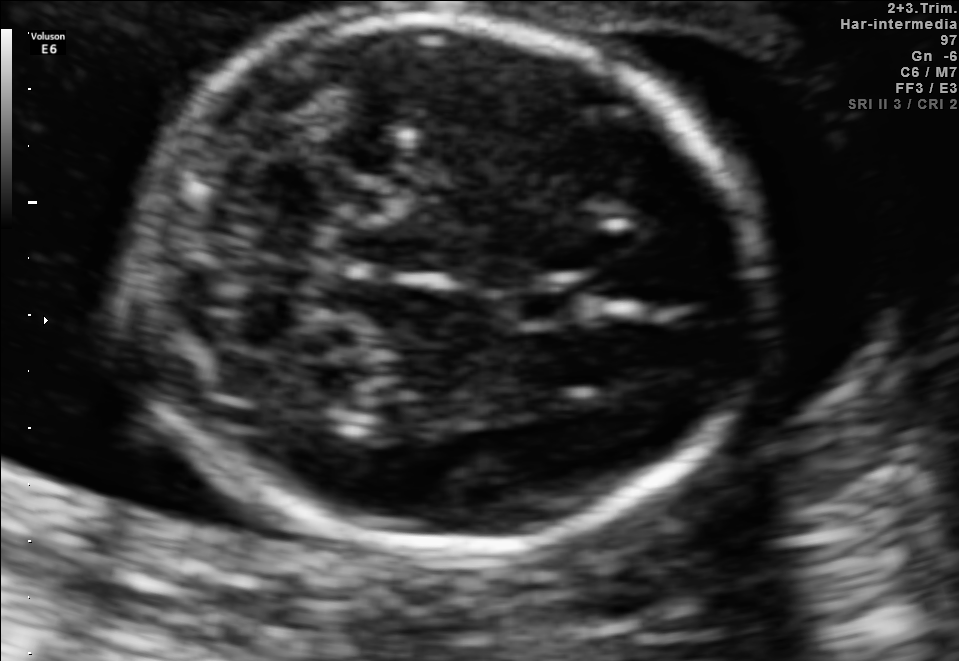
Fetal brain, trans-cerebellum plane. Locate the fetal head and, if visible, the cavum septum pellucidum (CSP) and lateral ventricle (LV). Give bounding boxes as [x1,y1,x2,y2].

Head: [138,13,757,552]
CSP: [506,278,581,329]